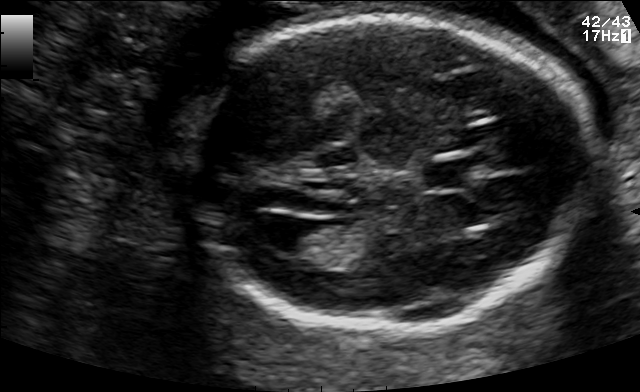
Fetal brain, trans-ventricular plane. Where is the lateral ventricle?

Lateral ventricle bounding box: [252,212,320,256]